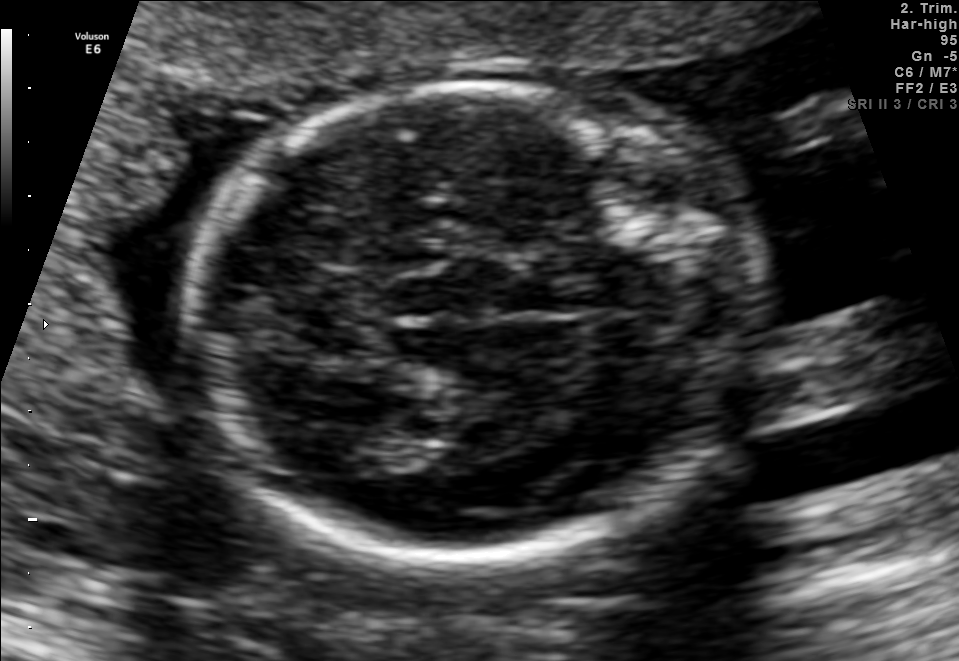
In this fetal brain, trans-thalamic plane, give bounding boxes for the head outline, cavum septum pellucidum (CSP), and lateral ventricle (LV), where visible.

Head: [181,87,752,560]
Lateral ventricle: [338,425,429,474]